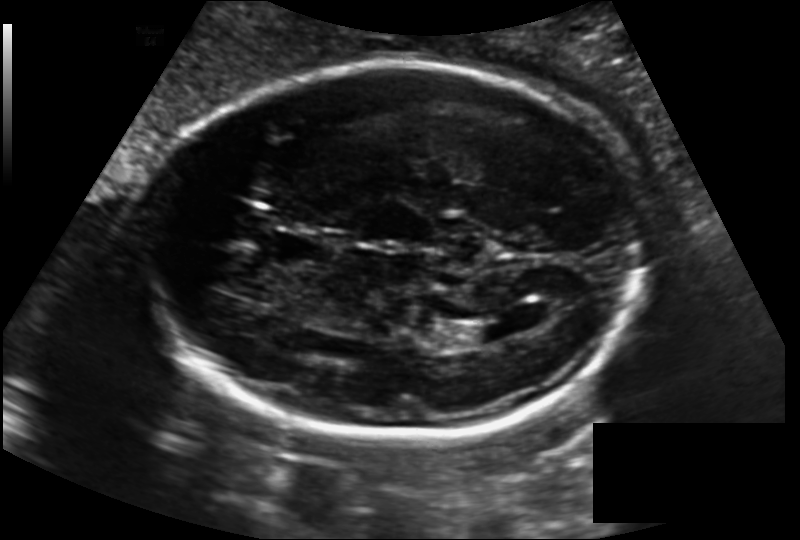
Estimate the fetal head circumference from this 2D ultrasound. Image width: 130.6 mm.

Head circumference: 231.9 mm.